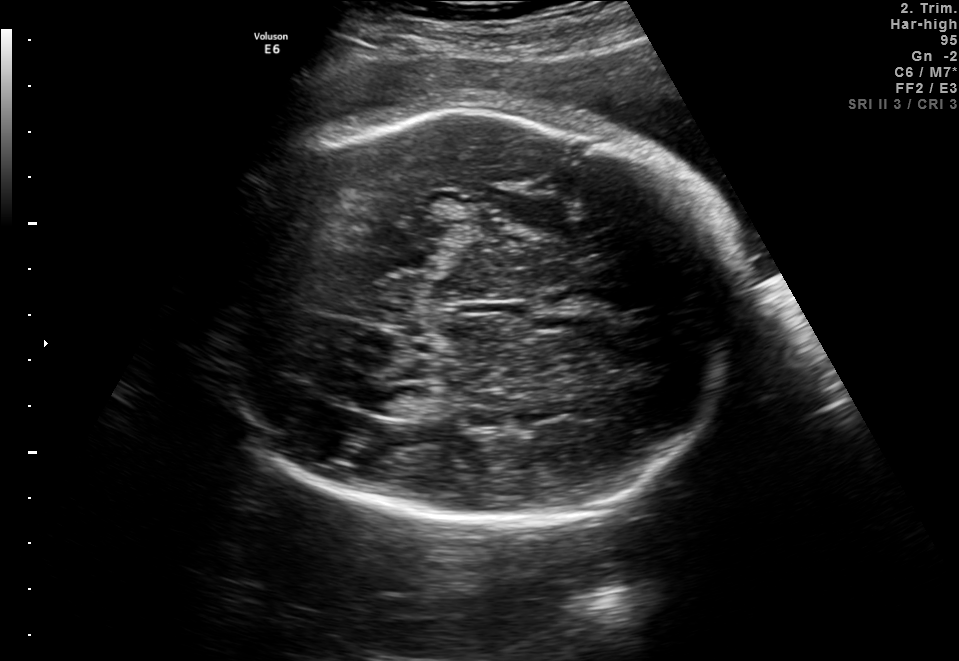
Fetal brain, trans-thalamic plane. Where is the fetal head?

Head bounding box: [201,111,744,532]